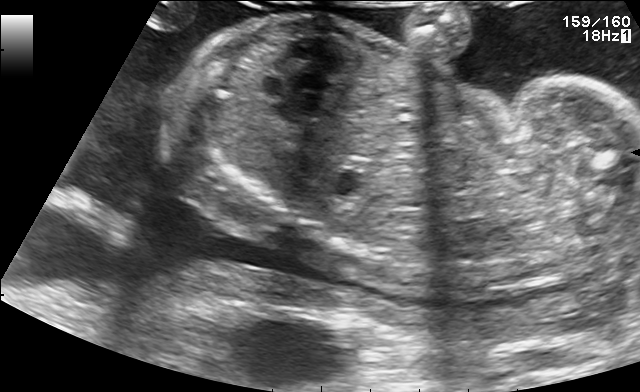
Which standard ultrasound plane is shown: fetal abdomen, fetal brain, fetal femur, fetal thorax, maternal cervix, or other? If it's fetal brain and one of the three standard brain planes (trans-thalamic, trans-cerebellum, trans-ventricular), name which.

Other